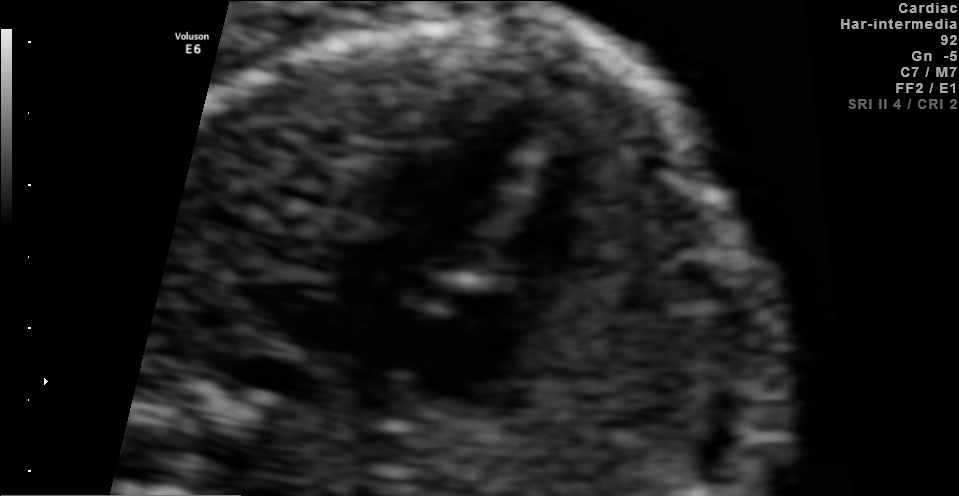
Classify this ultrasound image as one of these — fetal abdomen, fetal brain, fetal femur, fetal thorax, maternal cervix, or other. If it's fetal brain and one of the three standard brain planes (trans-thalamic, trans-cerebellum, trans-ventricular), name which.

Fetal thorax